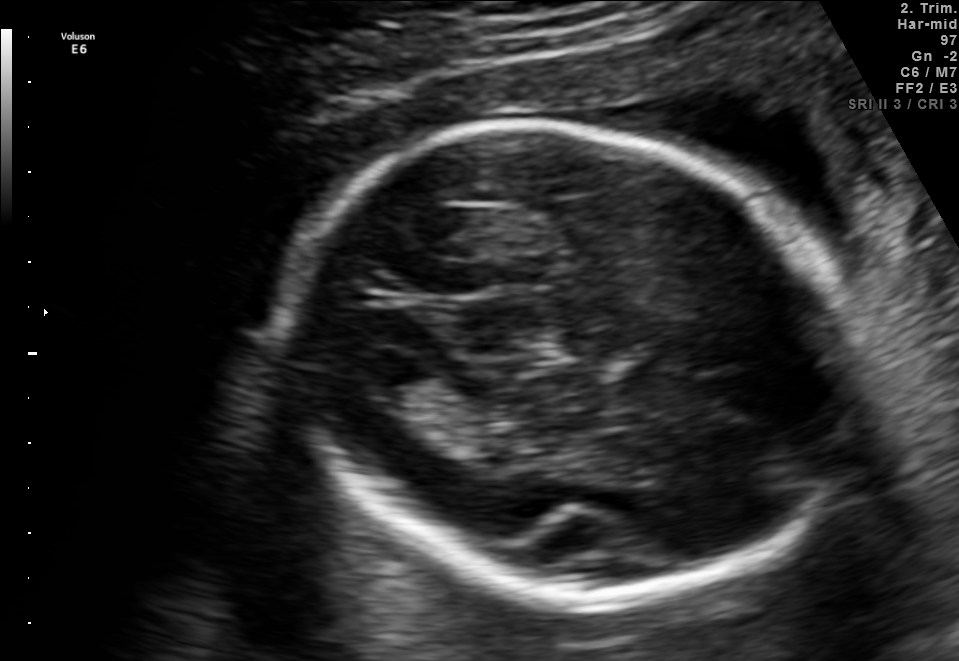
Which standard ultrasound plane is shown: fetal abdomen, fetal brain, fetal femur, fetal thorax, maternal cervix, or other? If it's fetal brain and one of the three standard brain planes (trans-thalamic, trans-cerebellum, trans-ventricular), name which.

Fetal brain (trans-thalamic plane)